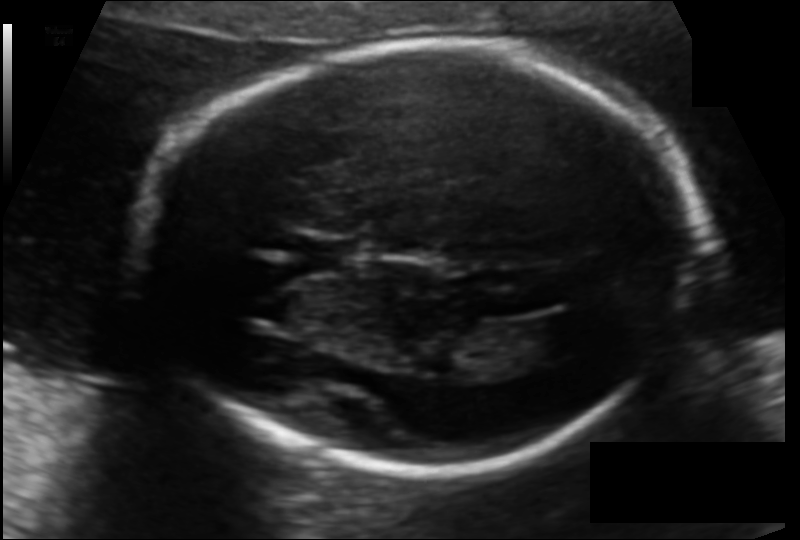
In this fetal head ultrasound, give bounding boxes for the head outline, cavum septum pellucidum (CSP), and lateral ventricle (LV), where visible. Image width: 97.4 mm.

Head: [142,46,697,470]
CSP: [302,236,360,274]
Lateral ventricle: [512,309,589,365]